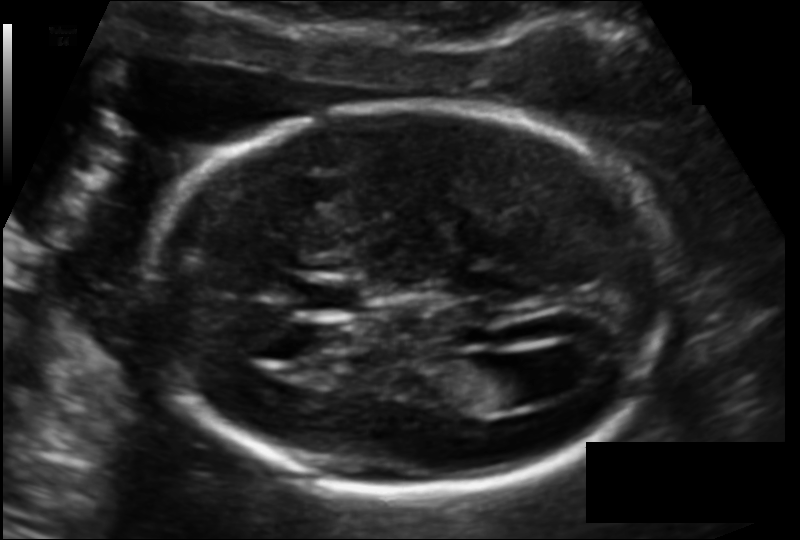
Fetal head ultrasound. Image width: 94.5 mm. Locate the cavum septum pellucidum.

CSP: [299,277,364,314]